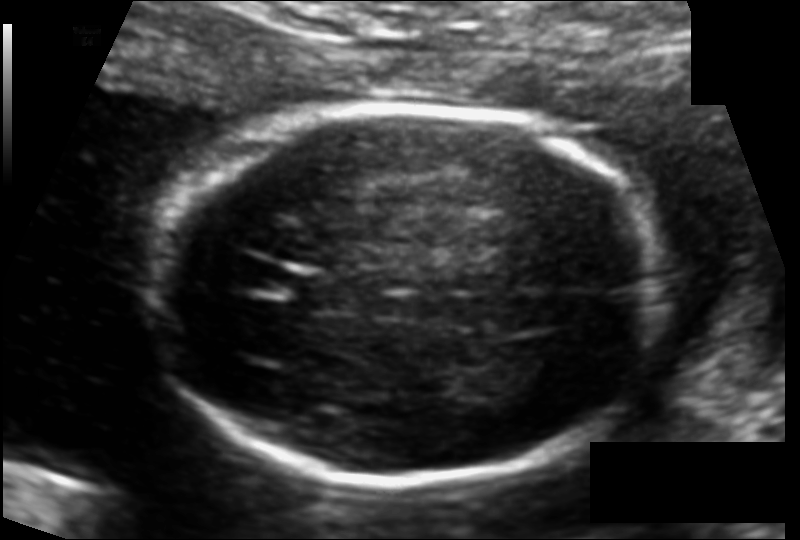
Estimate the fetal head circumference from this 2D ultrasound. Image width: 92.3 mm.

Head circumference: 166.9 mm.